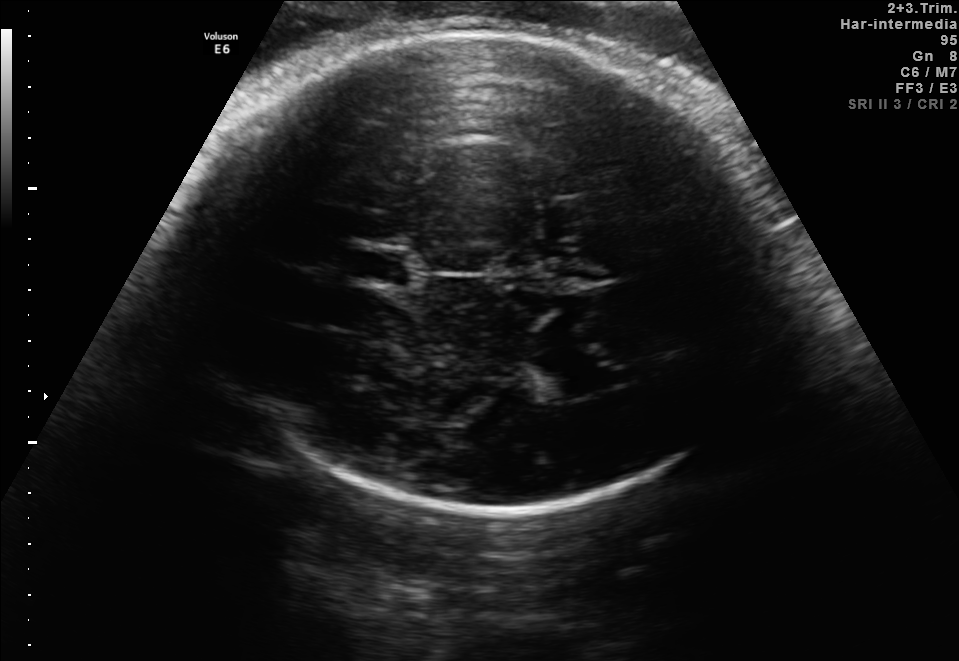
In this fetal brain, trans-thalamic plane, give the bounding box of the fetal head.

[179,32,782,513]